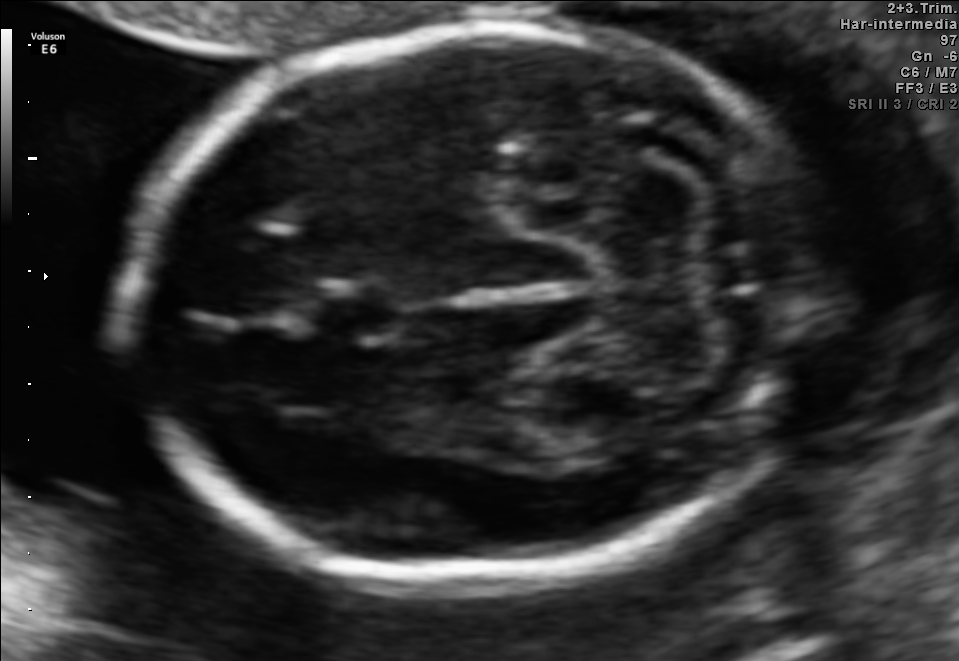
Fetal brain, trans-cerebellum plane. Where is the cavum septum pellucidum?

CSP bounding box: [308,281,404,347]